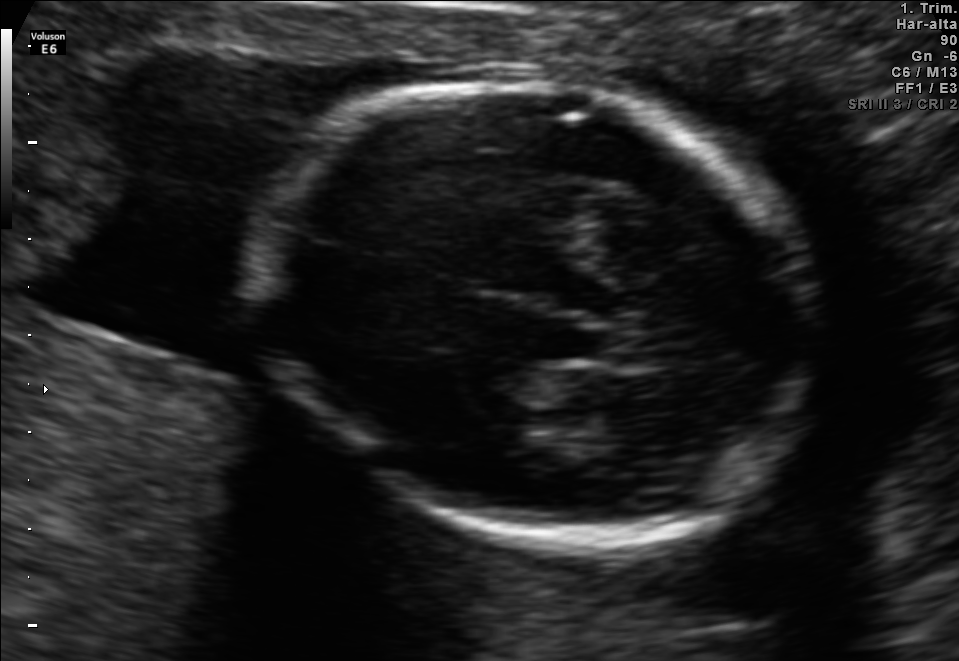
In this fetal brain, trans-thalamic plane, give bounding boxes for the head outline, cavum septum pellucidum (CSP), and lateral ventricle (LV), where visible.

Head: [252,79,817,532]